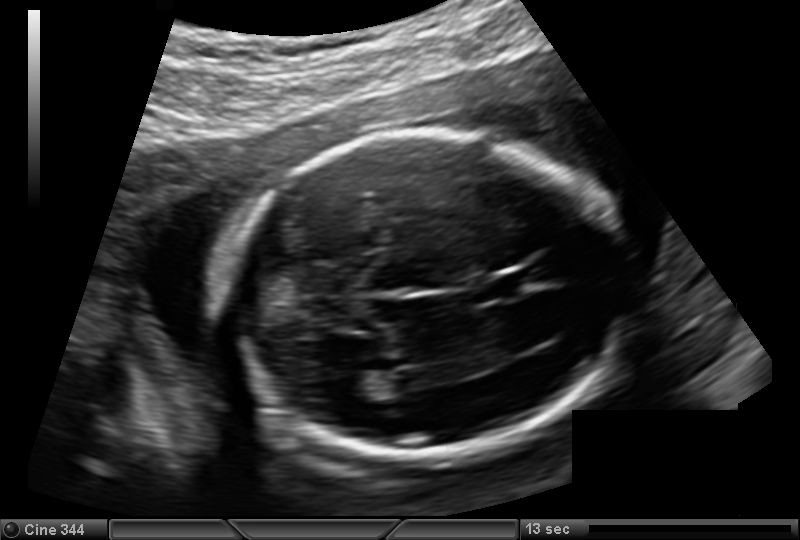
Fetal head ultrasound. Image width: 115.3 mm. Locate the lateral ventricle.

Lateral ventricle: [332,372,376,406]